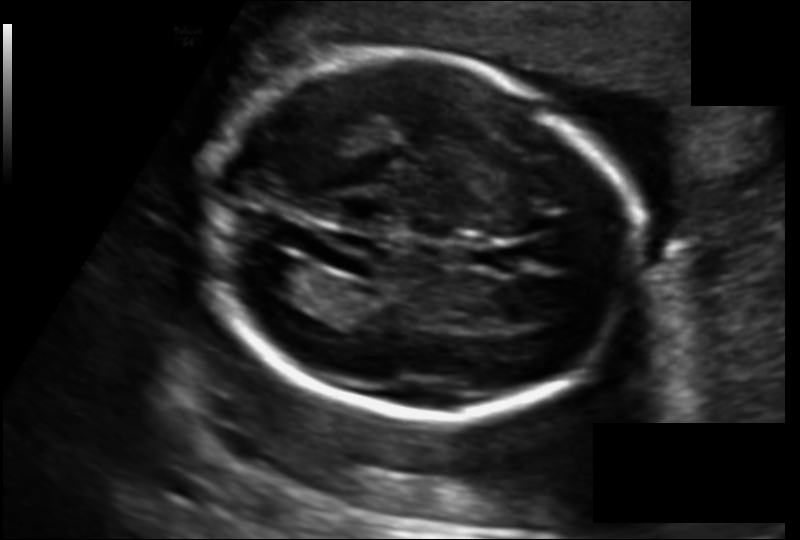
Fetal head ultrasound. Image width: 107.9 mm. Locate the lateral ventricle.

Lateral ventricle: [247,244,319,305]